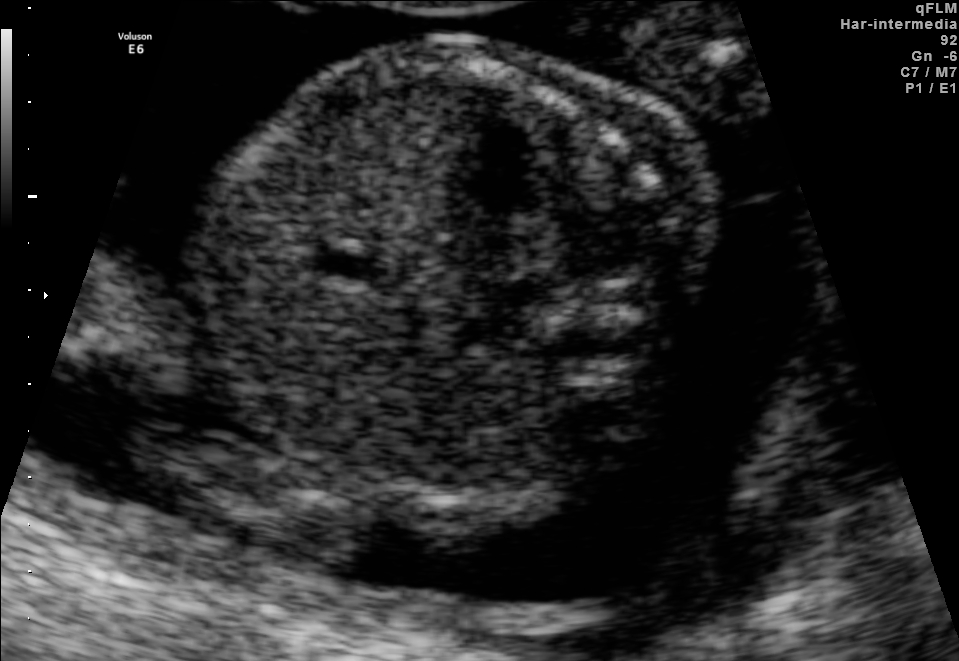
Identify the standard plane in this ultrasound image: fetal abdomen, fetal brain, fetal femur, fetal thorax, maternal cervix, or other. If it's fetal brain and one of the three standard brain planes (trans-thalamic, trans-cerebellum, trans-ventricular), name which.

Fetal abdomen